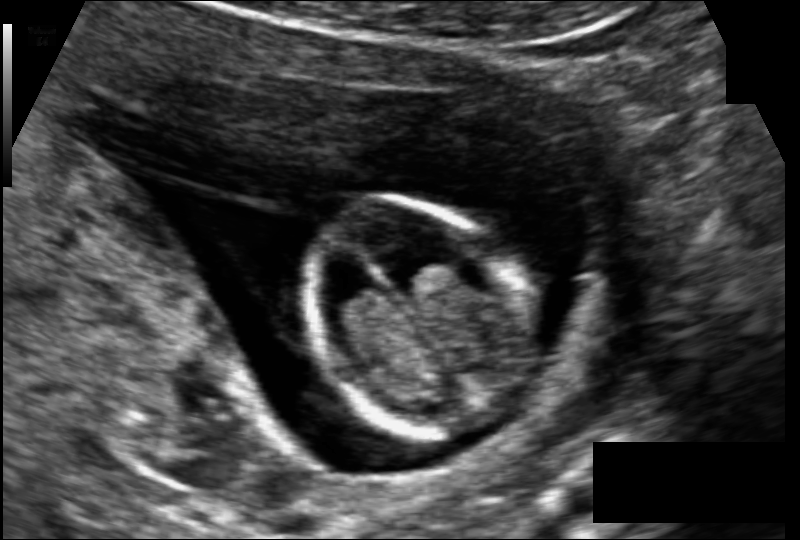
Fetal head ultrasound. Image width: 81.3 mm. Where is the fetal head?

Head bounding box: [299,203,535,436]